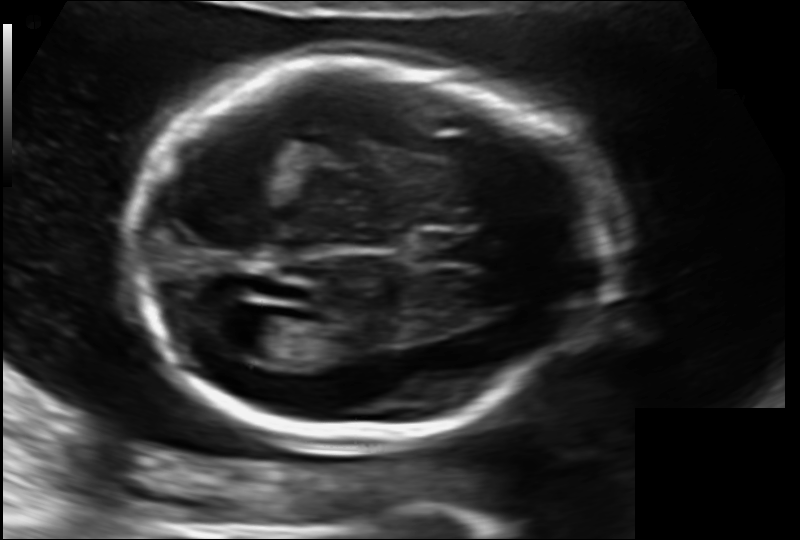
In this fetal head ultrasound, give the bounding box of the cavum septum pellucidum. Image width: 103.9 mm.

[416,233,485,264]